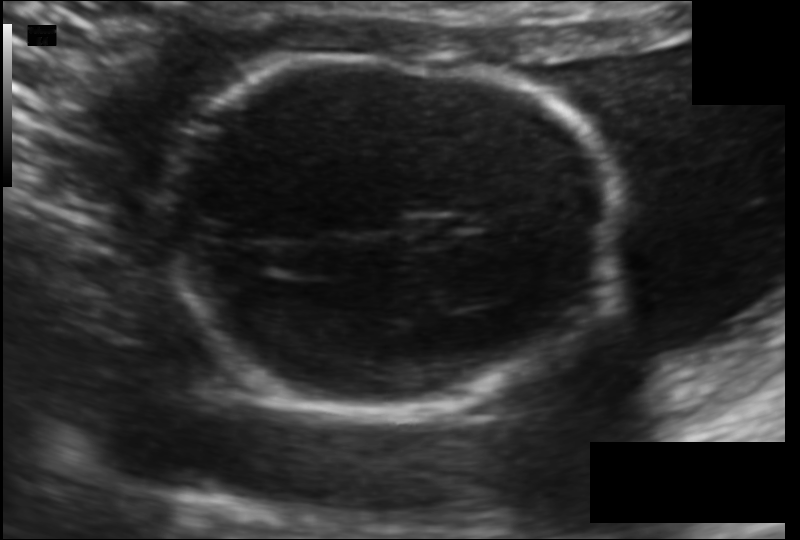
Fetal head ultrasound. Image width: 91.8 mm. Where is the fetal head?

Head bounding box: [165,57,620,416]